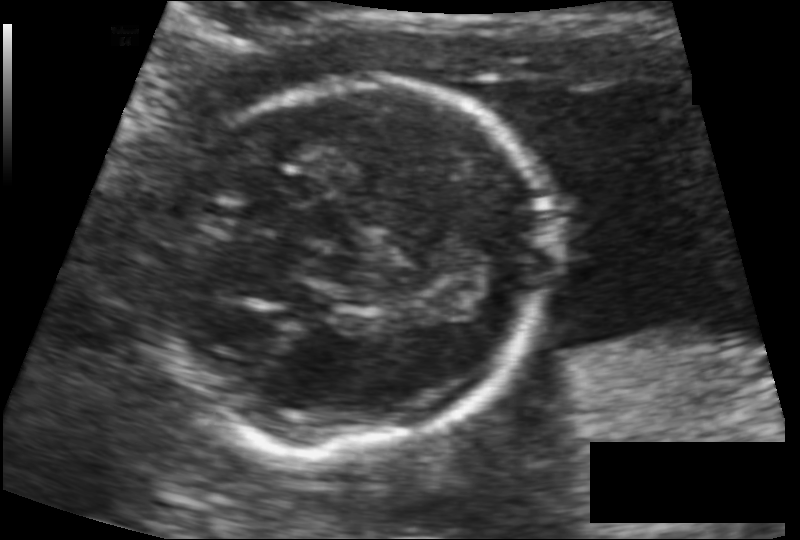
From this fetal ultrasound, estimate the head circumference (image width 79.7 mm).

Head circumference: 123.2 mm.